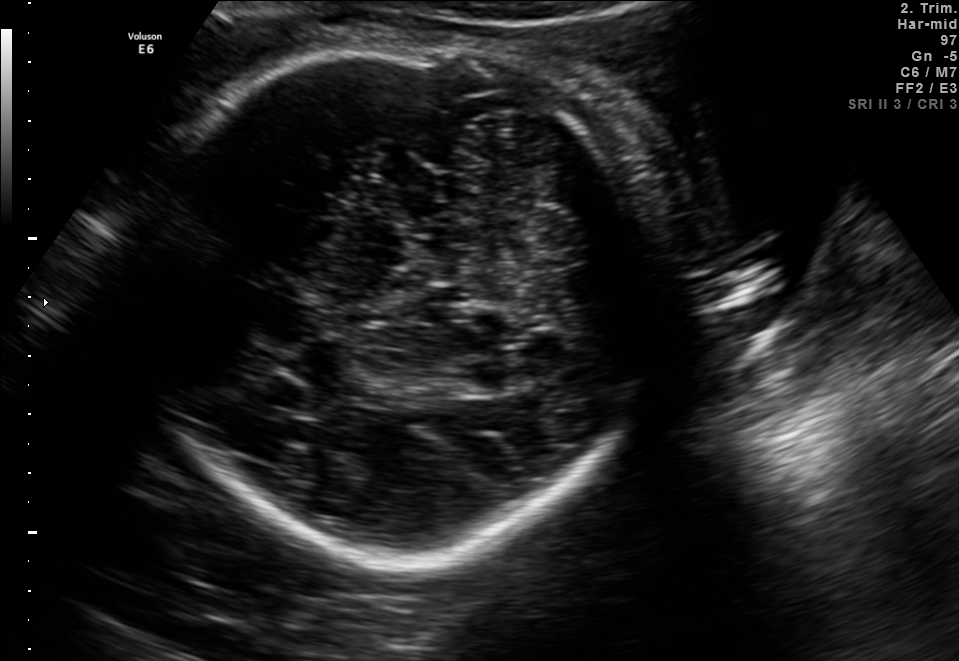
Fetal brain, trans-cerebellum plane. Give [x1,y1,x2,y2] bounding boxes for each visible structure among: fetal head, CSP, LV.

Head: [134,45,649,554]